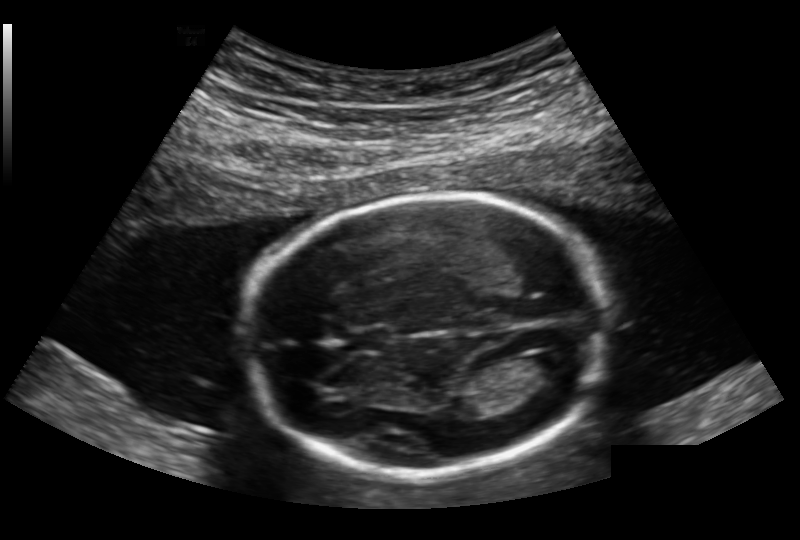
In this fetal head ultrasound, give the bounding box of the fetal head. Image width: 134.4 mm.

[246,195,606,474]